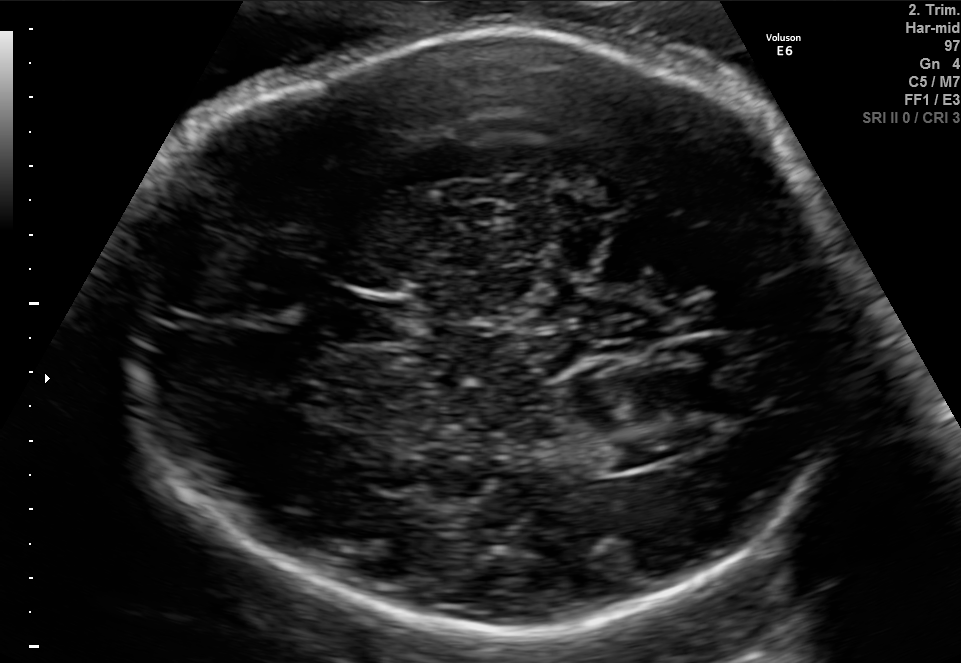
In this fetal brain, trans-ventricular plane, give the bounding box of the cavum septum pellucidum.

[328,293,404,341]